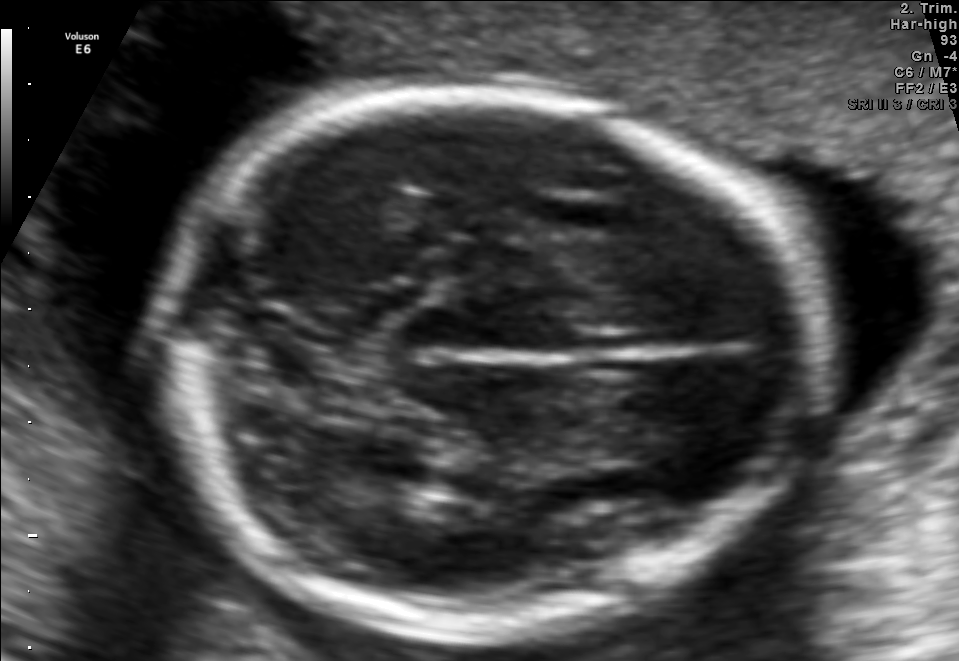
In this fetal brain, trans-thalamic plane, give bounding boxes for the head outline, cavum septum pellucidum (CSP), and lateral ventricle (LV), where visible.

Head: [149,96,816,631]